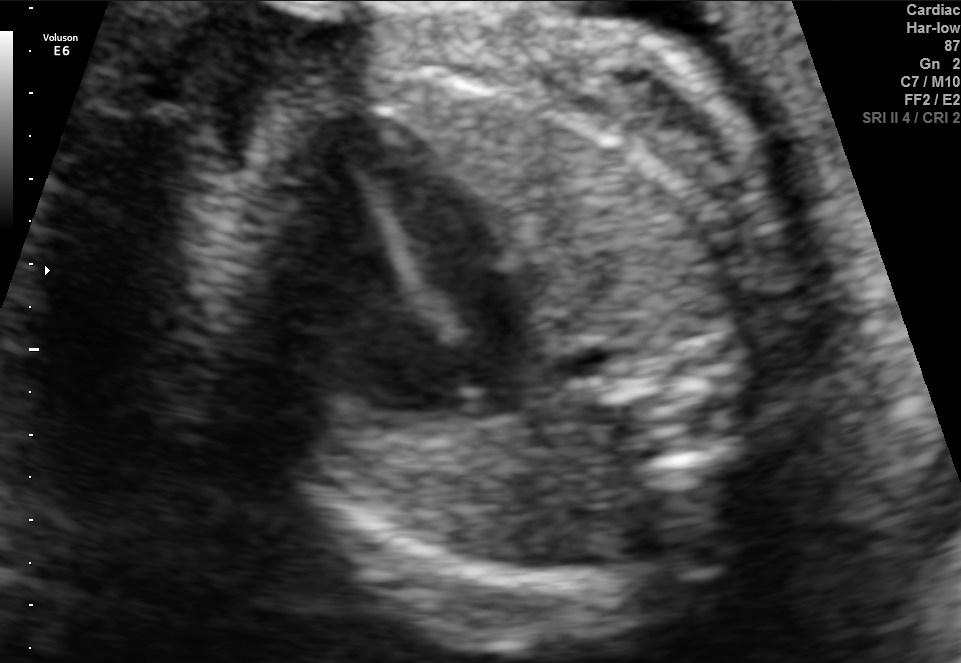
This is a 2D ultrasound frame. Does it show fetal abdomen, fetal brain, fetal femur, fetal thorax, maternal cervix, or other? If it's fetal brain and one of the three standard brain planes (trans-thalamic, trans-cerebellum, trans-ventricular), name which.

Fetal thorax